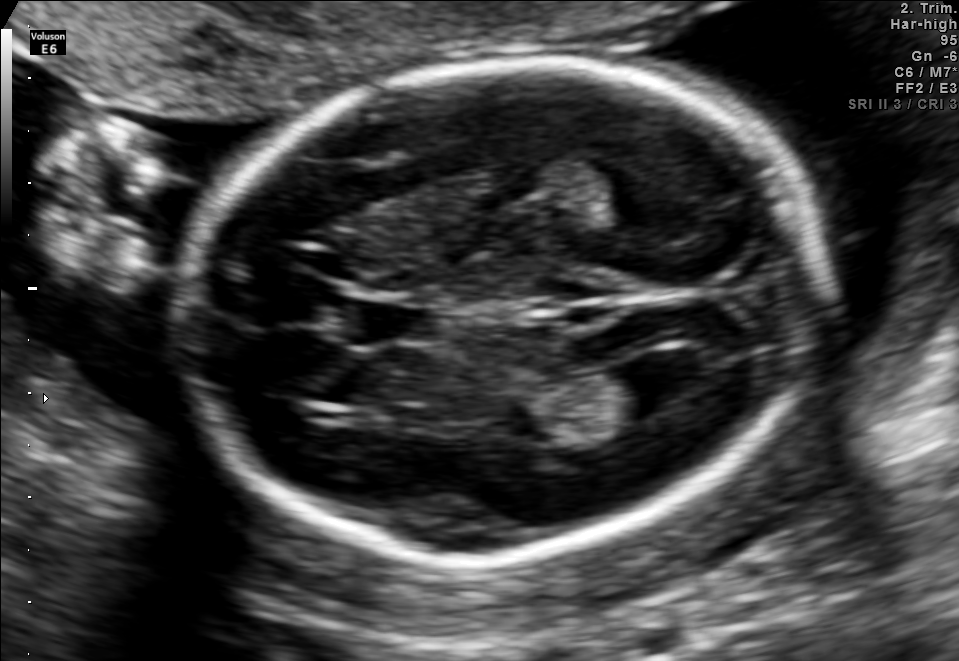
Fetal brain, trans-ventricular plane. Where is the cavum septum pellucidum?

CSP bounding box: [346,302,441,344]